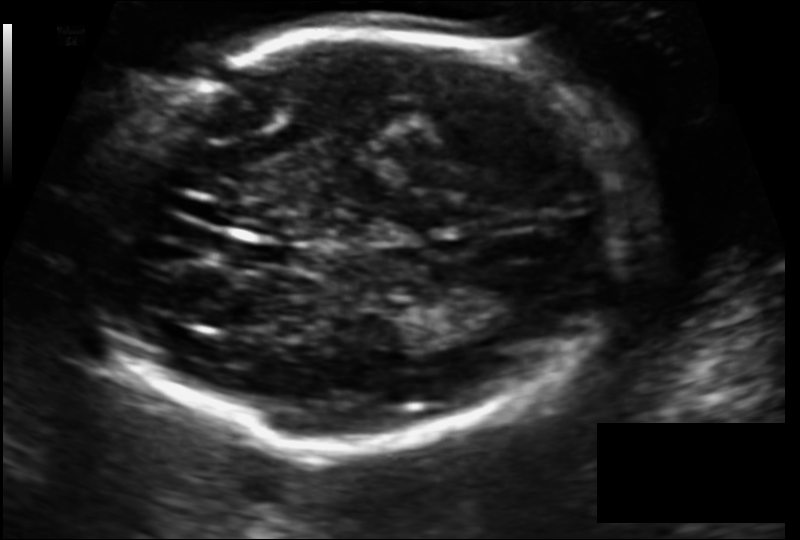
In this fetal head ultrasound, give the bounding box of the fetal head. Image width: 98.9 mm.

[89,33,627,444]